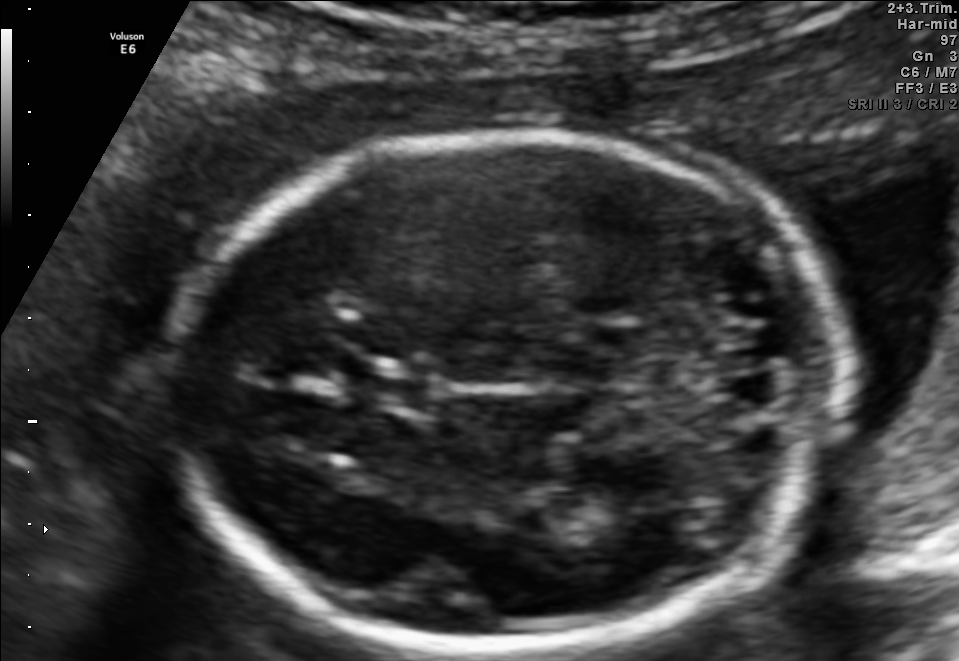
In this fetal brain, trans-thalamic plane, give the bounding box of the fetal head.

[168,135,849,648]